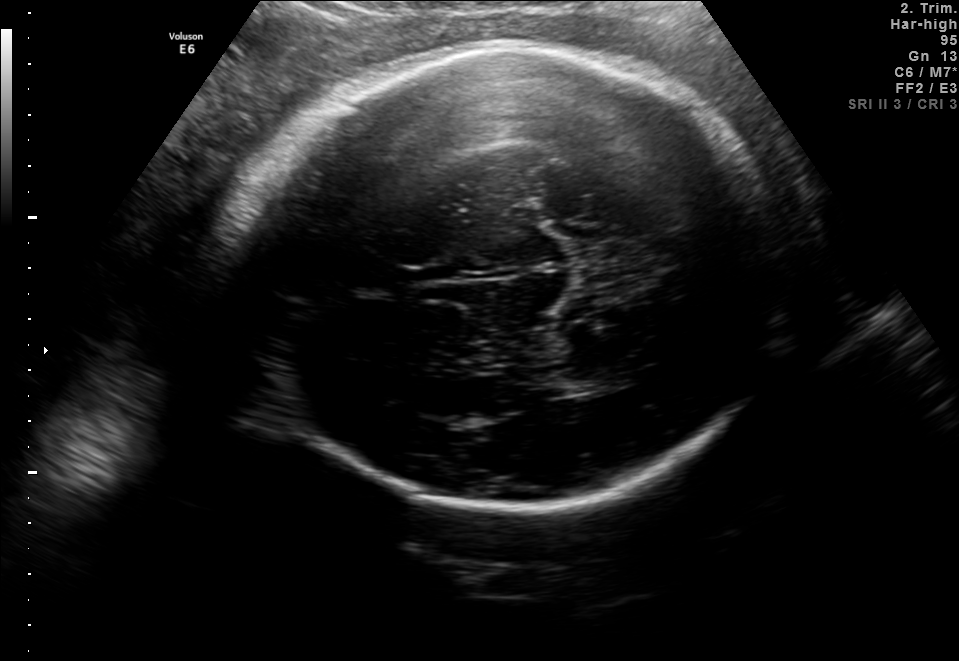
Fetal brain, trans-thalamic plane. Give [x1,y1,x2,y2] bounding boxes for each visible structure among: fetal head, CSP, LV.

Head: [224,46,785,511]